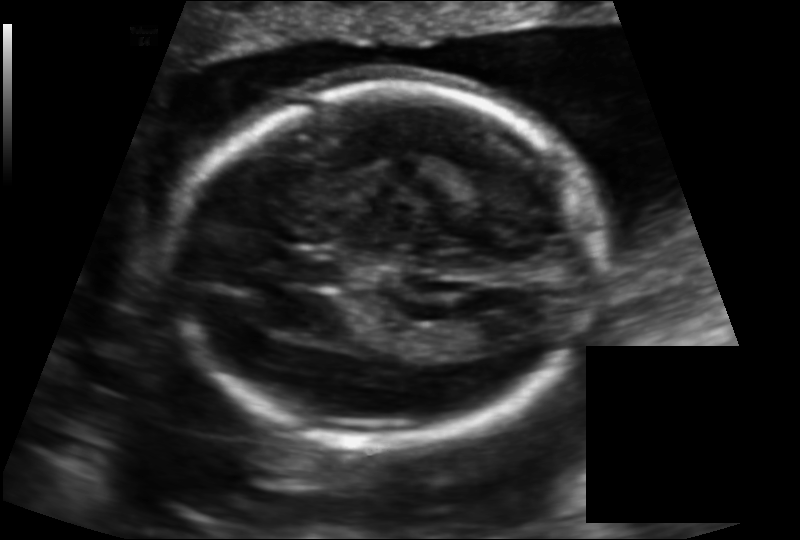
Fetal head ultrasound. Image width: 106.6 mm. Locate the lateral ventricle.

Lateral ventricle: [453,313,518,357]